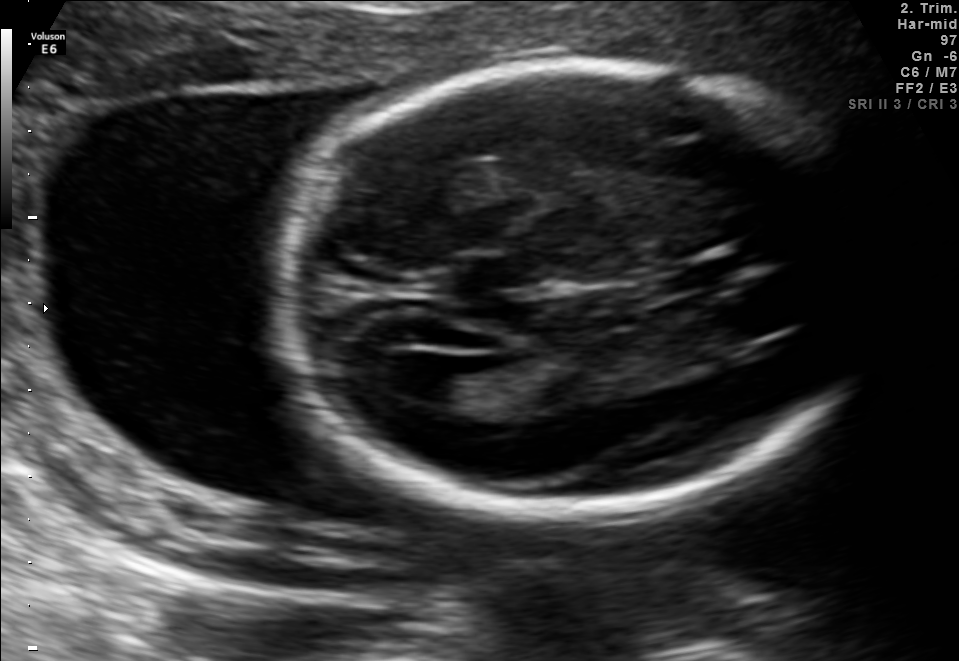
In this fetal brain, trans-ventricular plane, give the bounding box of the fetal head.

[264,53,891,526]